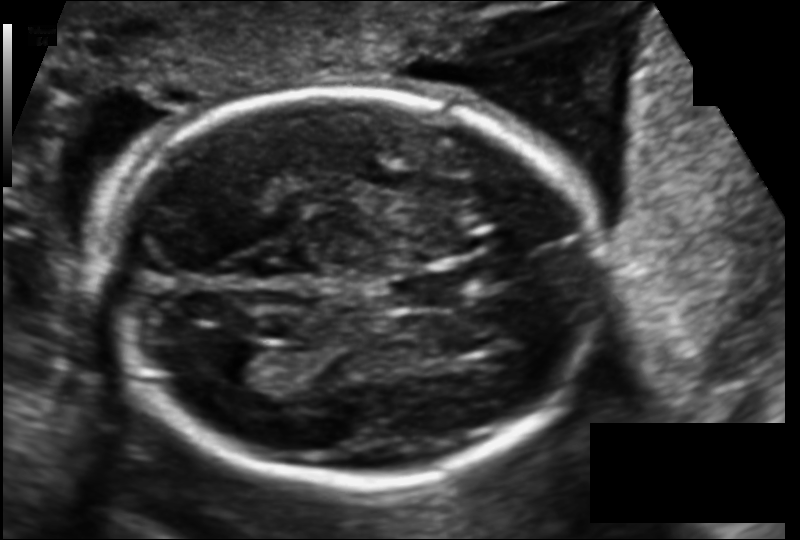
Fetal head ultrasound. Image width: 104.3 mm. Locate the fetal head and, if visible, the cavum septum pellucidum (CSP) and lateral ventricle (LV). Give bounding boxes as [x1,y1,x2,y2].

Head: [108,87,604,485]
CSP: [386,266,466,313]
Lateral ventricle: [208,339,276,390]